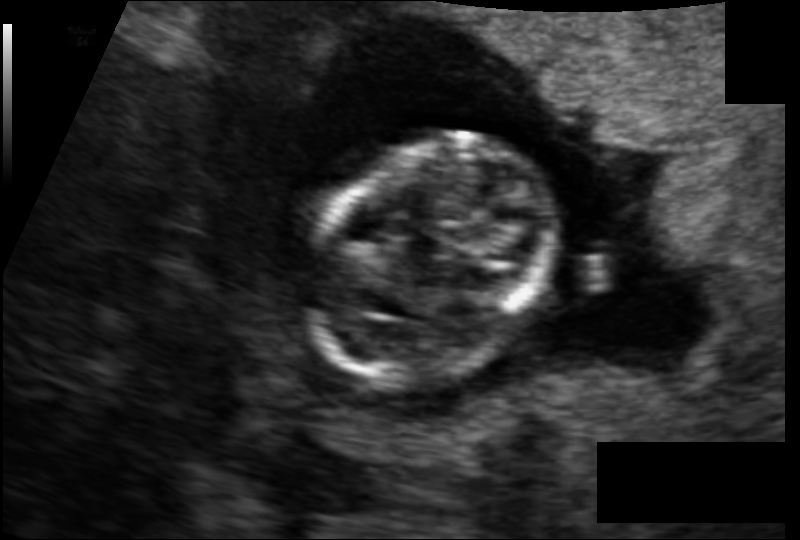
In this fetal head ultrasound, give the bounding box of the fetal head. Image width: 77.6 mm.

[291,134,557,378]